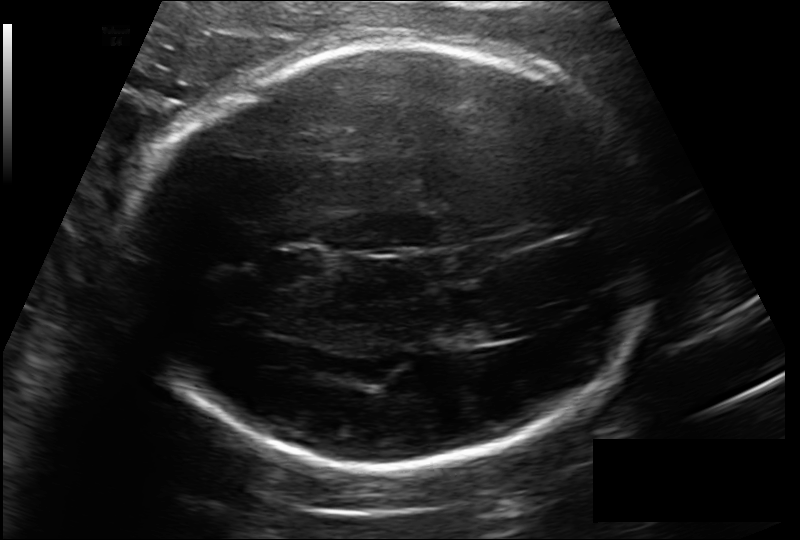
Measure the fetal head circumference shown in this ultrasound image. Image width: 148.1 mm.

Head circumference: 280.2 mm.